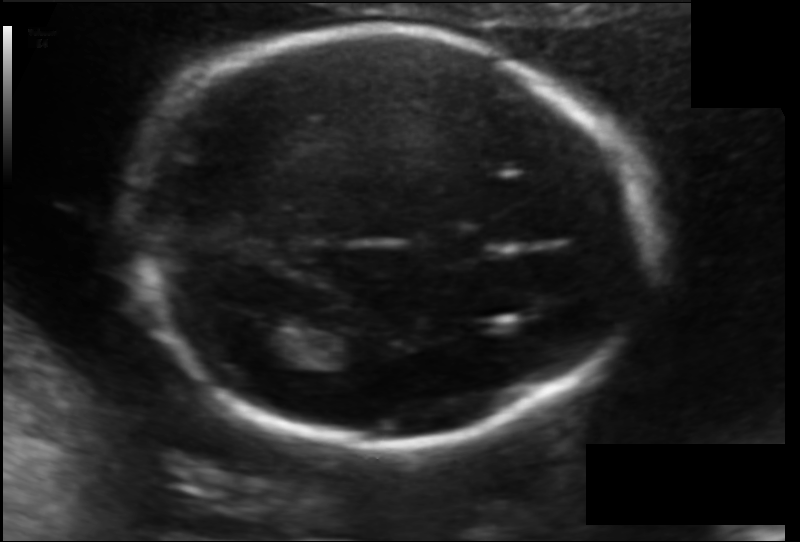
What is the fetal head circumference? Image width is 91.4 mm.

174.5 mm